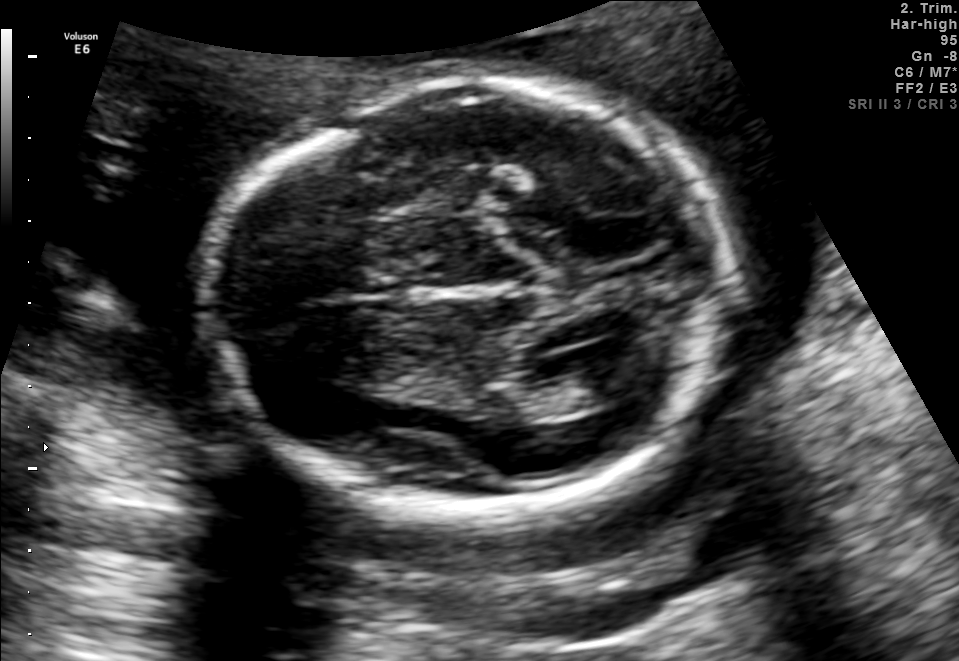
Fetal brain, trans-ventricular plane. Locate the lateral ventricle.

Lateral ventricle: [582,356,651,408]